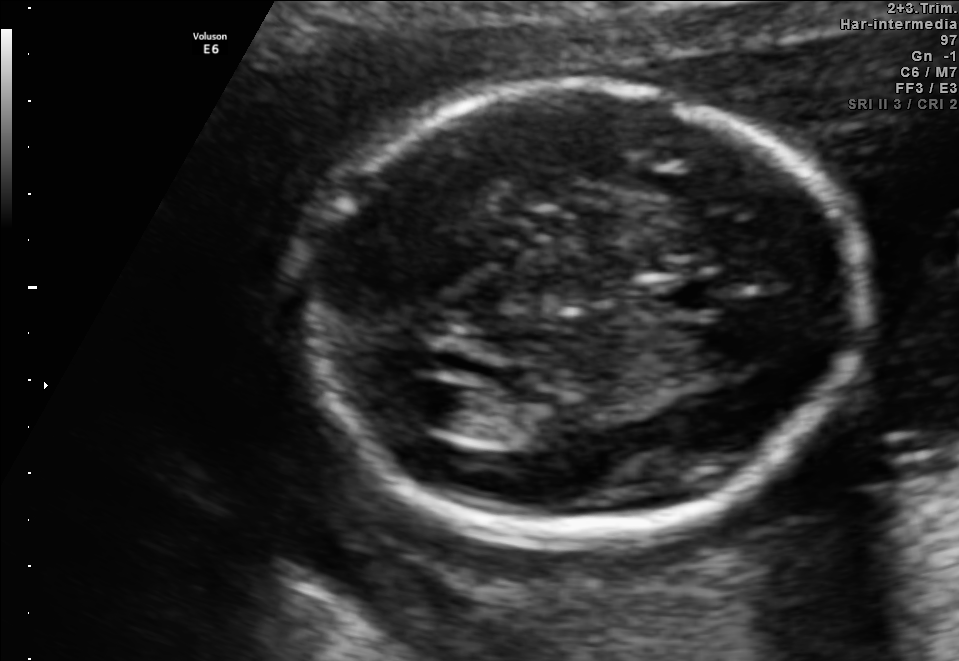
Fetal brain, trans-ventricular plane. Where is the fetal head?

Head bounding box: [279,72,876,553]